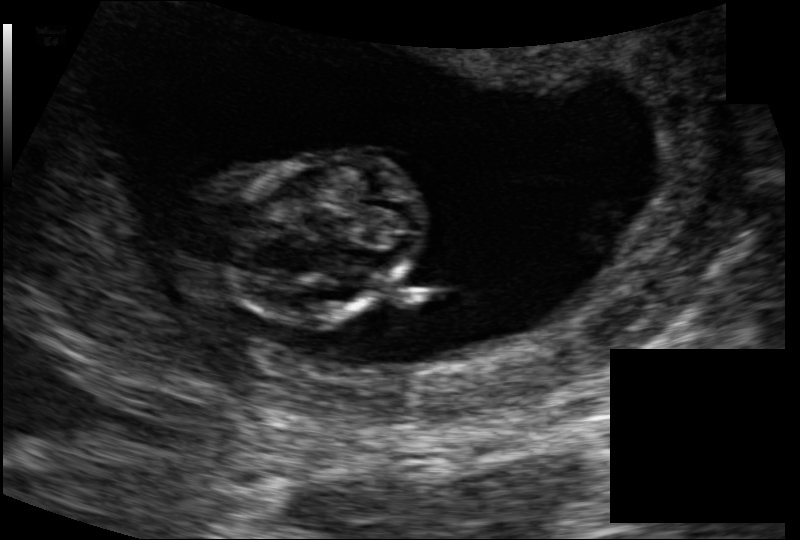
Fetal head ultrasound. Image width: 92.7 mm. Locate the fetal head and, if visible, the cavum septum pellucidum (CSP) and lateral ventricle (LV). Give bounding boxes as [x1,y1,x2,y2].

Head: [221,148,425,325]